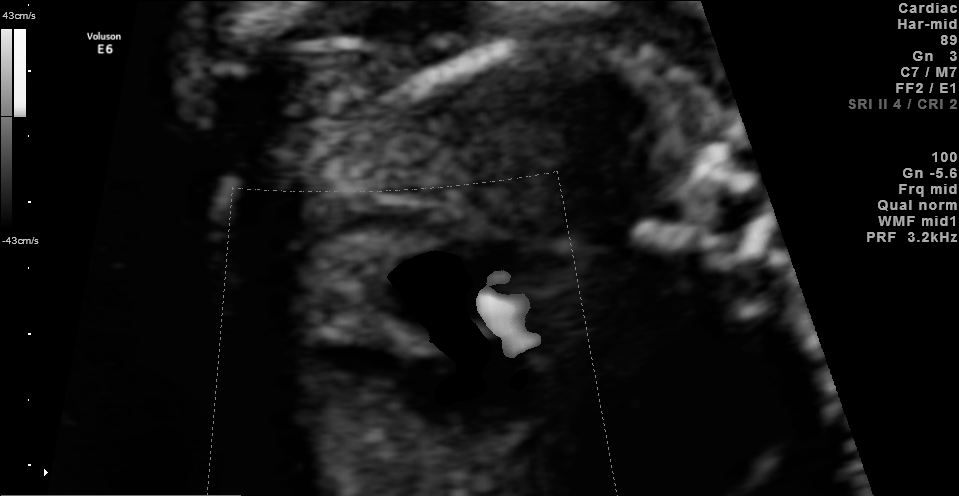
Which standard ultrasound plane is shown: fetal abdomen, fetal brain, fetal femur, fetal thorax, maternal cervix, or other? If it's fetal brain and one of the three standard brain planes (trans-thalamic, trans-cerebellum, trans-ventricular), name which.

Other